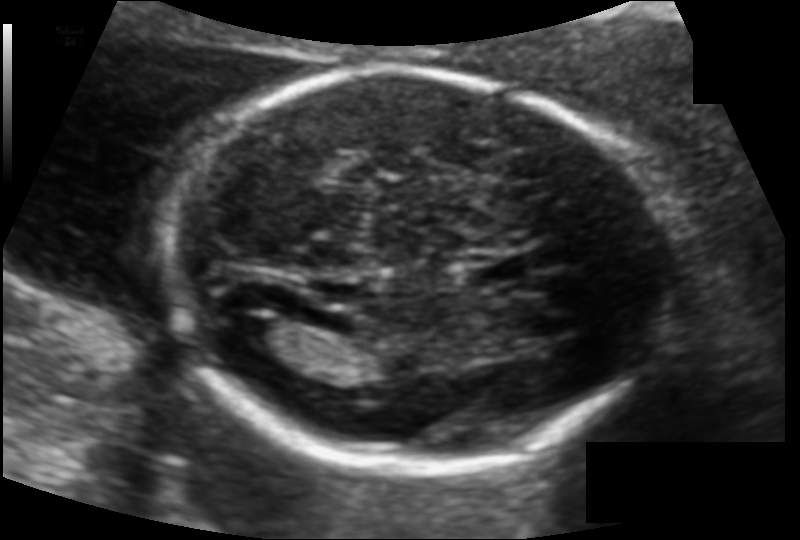
In this fetal head ultrasound, give the bounding box of the fetal head. Image width: 91.9 mm.

[164,70,666,465]